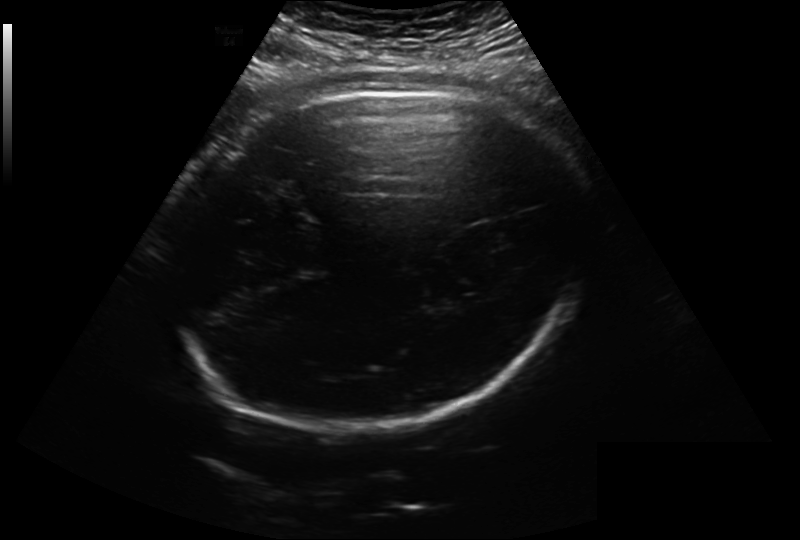
Fetal head ultrasound. Image width: 223.6 mm. Locate the fetal head and, if visible, the cavum septum pellucidum (CSP) and lateral ventricle (LV). Give bounding boxes as [x1,y1,x2,y2].

Head: [164,91,595,426]